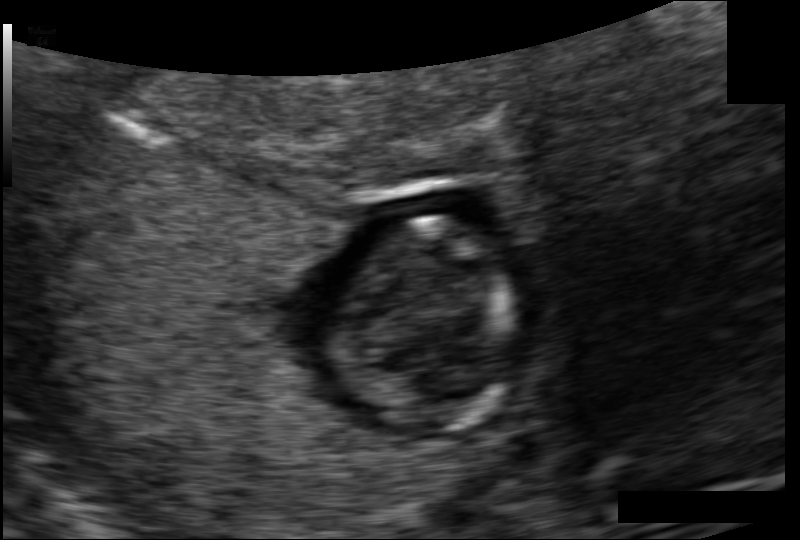
In this fetal head ultrasound, give the bounding box of the fetal head. Image width: 78.5 mm.

[342,219,513,429]